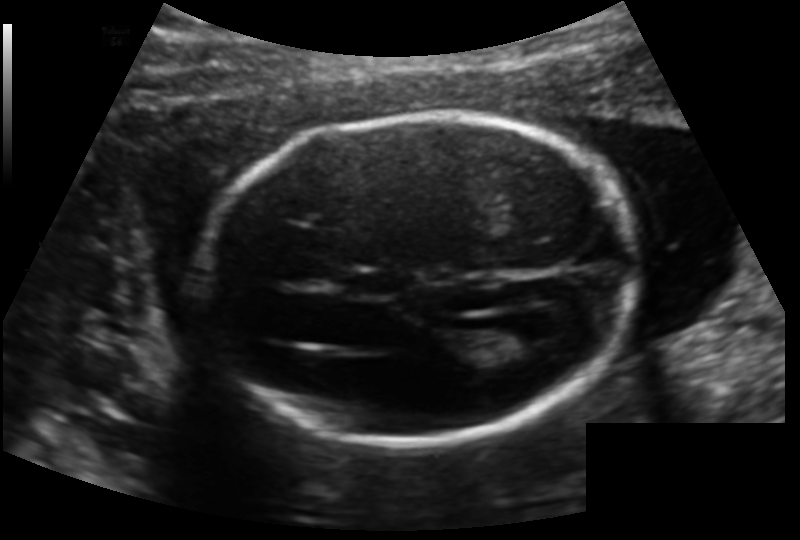
Fetal head ultrasound. Image width: 112.1 mm. Where is the lateral ventricle?

Lateral ventricle bounding box: [485,320,551,362]